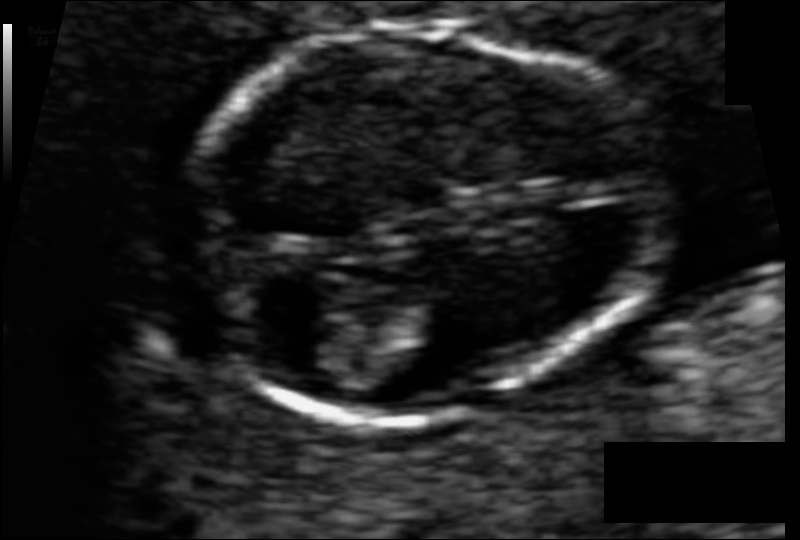
Measure the fetal head circumference shown in this ultrasound image. Image width: 43.8 mm.

Head circumference: 75.9 mm.